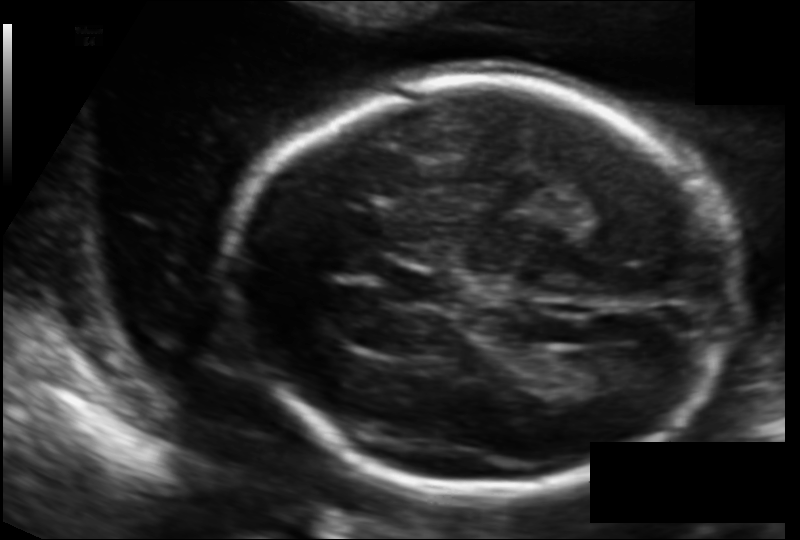
In this fetal head ultrasound, give the bounding box of the fetal head. Image width: 100.4 mm.

[225,78,737,494]